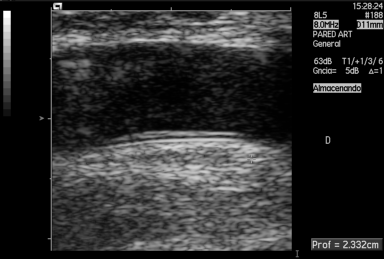
Which standard ultrasound plane is shown: fetal abdomen, fetal brain, fetal femur, fetal thorax, maternal cervix, or other? If it's fetal brain and one of the three standard brain planes (trans-thalamic, trans-cerebellum, trans-ventricular), name which.

Other